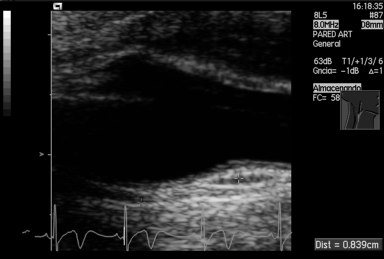
This is a 2D ultrasound frame. Does it show fetal abdomen, fetal brain, fetal femur, fetal thorax, maternal cervix, or other? If it's fetal brain and one of the three standard brain planes (trans-thalamic, trans-cerebellum, trans-ventricular), name which.

Other